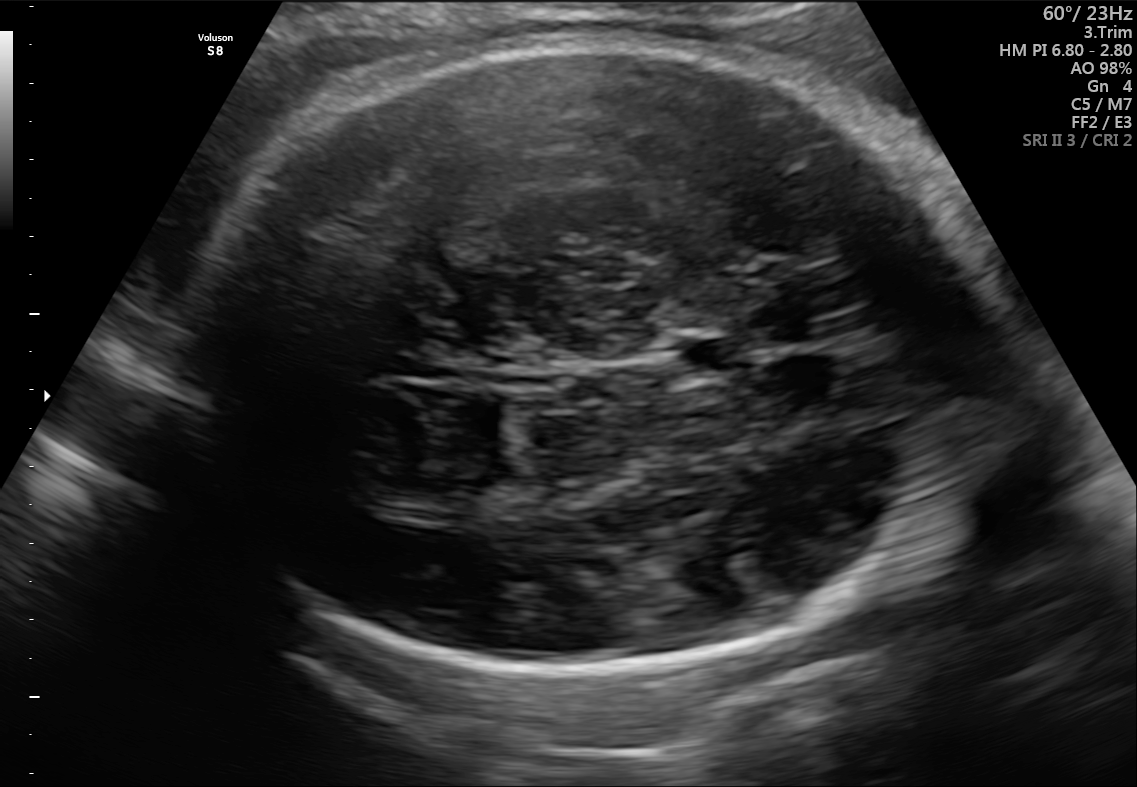
Fetal brain, trans-thalamic plane. Locate the fetal head and, if visible, the cavum septum pellucidum (CSP) and lateral ventricle (LV). Give bounding boxes as [x1,y1,x2,y2].

Head: [194,40,992,685]
CSP: [674,334,747,379]